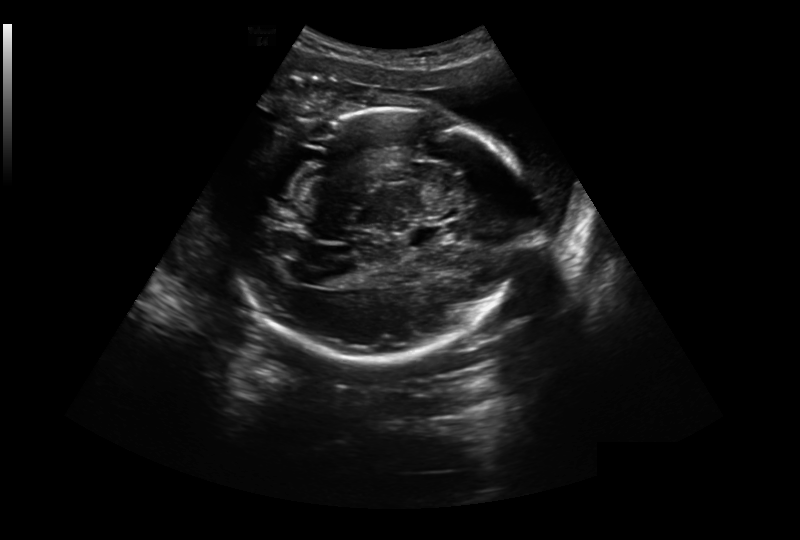
In this fetal head ultrasound, give bounding boxes for the head outline, cavum septum pellucidum (CSP), and lateral ventricle (LV), where visible. Image width: 243.0 mm.

Head: [236,108,529,364]
CSP: [405,222,445,249]
Lateral ventricle: [322,271,353,288]